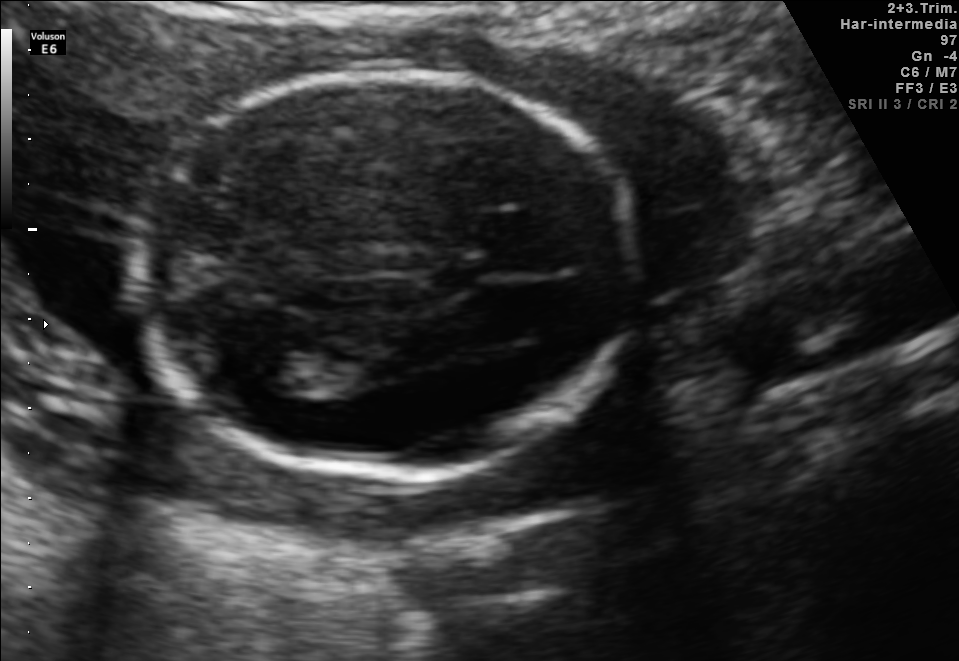
Fetal brain, trans-ventricular plane. Locate the fetal head and, if visible, the cavum septum pellucidum (CSP) and lateral ventricle (LV). Give bounding boxes as [x1,y1,x2,y2].

Head: [124,65,647,484]